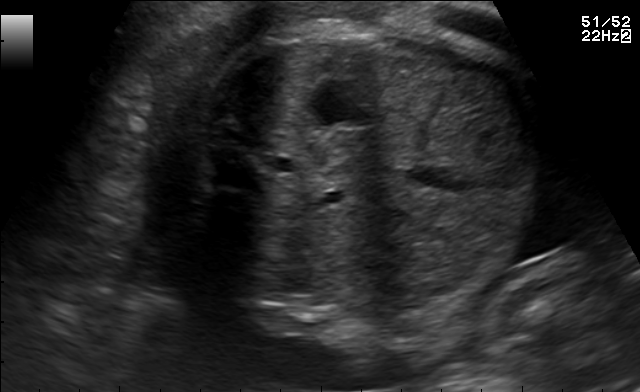
Identify the standard plane in this ultrasound image: fetal abdomen, fetal brain, fetal femur, fetal thorax, maternal cervix, or other. If it's fetal brain and one of the three standard brain planes (trans-thalamic, trans-cerebellum, trans-ventricular), name which.

Fetal abdomen